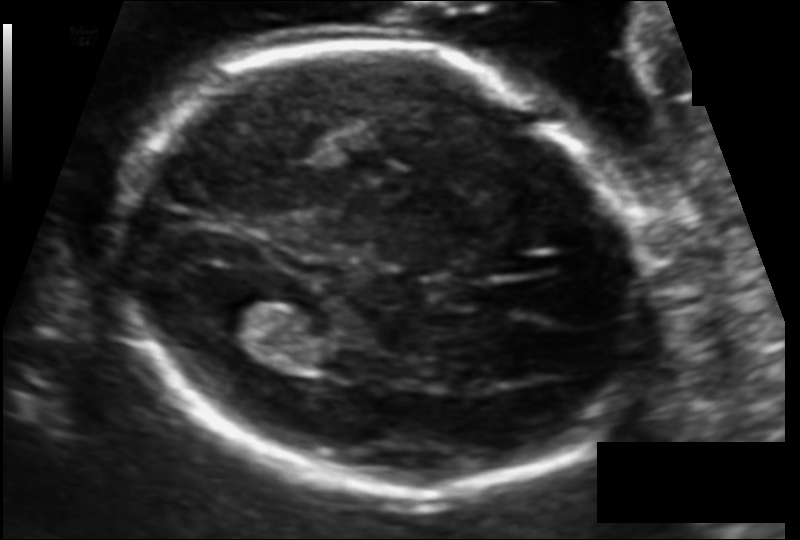
Fetal head ultrasound. Image width: 92.8 mm. Locate the fetal head and, if visible, the cavum septum pellucidum (CSP) and lateral ventricle (LV). Give bounding boxes as [x1,y1,x2,y2].

Head: [113,44,652,493]
Lateral ventricle: [199,274,292,351]